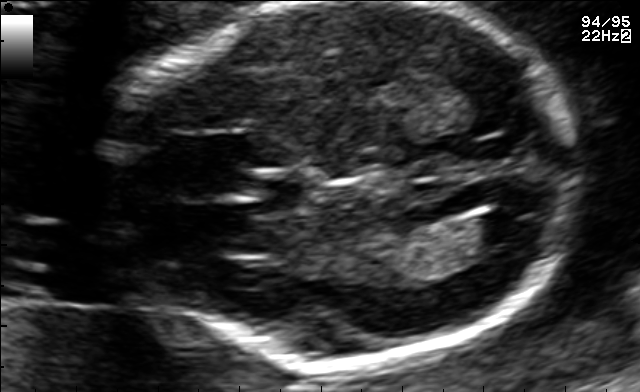
Fetal brain, trans-ventricular plane. Locate the cavum septum pellucidum.

CSP: [251,180,306,211]